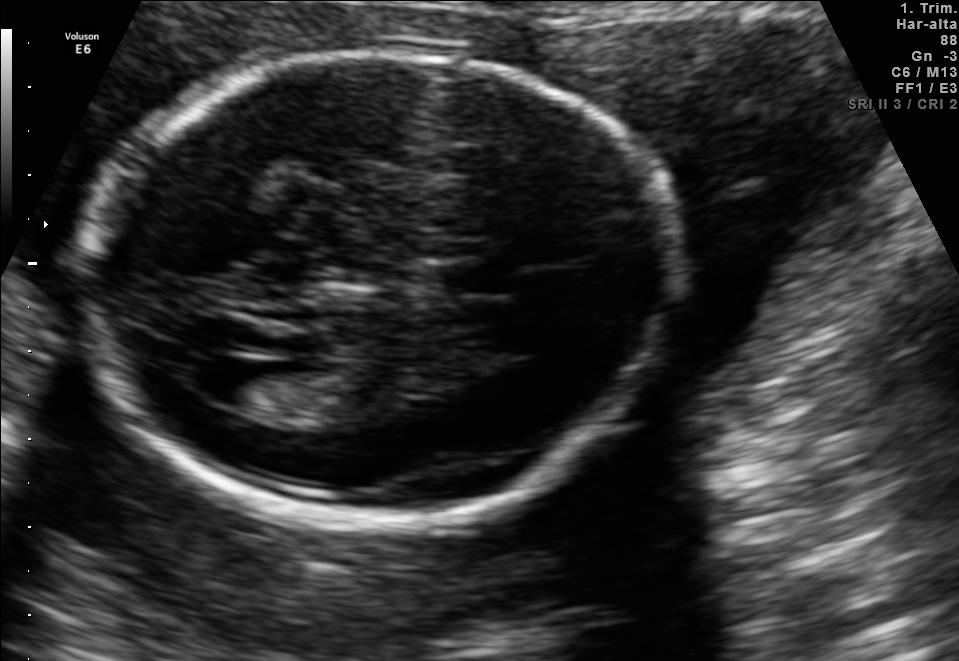
In this fetal brain, trans-ventricular plane, give the bounding box of the fetal head.

[67,46,692,527]